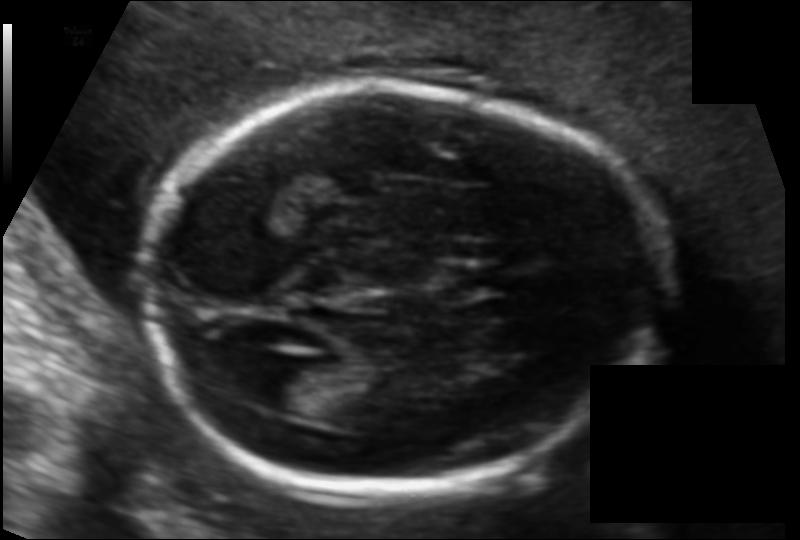
Fetal head ultrasound. Image width: 88.8 mm. Locate the fetal head and, if visible, the cavum septum pellucidum (CSP) and lateral ventricle (LV). Give bounding boxes as [x1,y1,x2,y2].

Head: [143,83,660,494]
CSP: [445,260,513,299]
Lateral ventricle: [238,355,329,421]